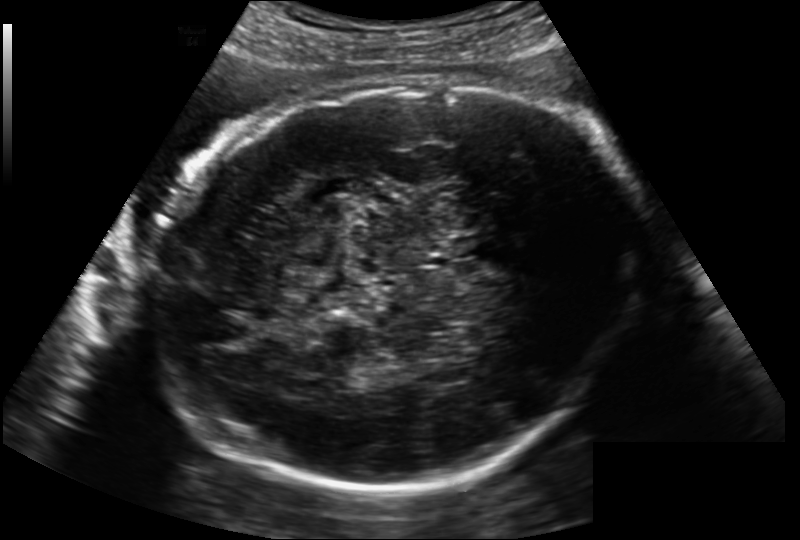
What is the fetal head circumference? Image width is 161.8 mm.

294.7 mm